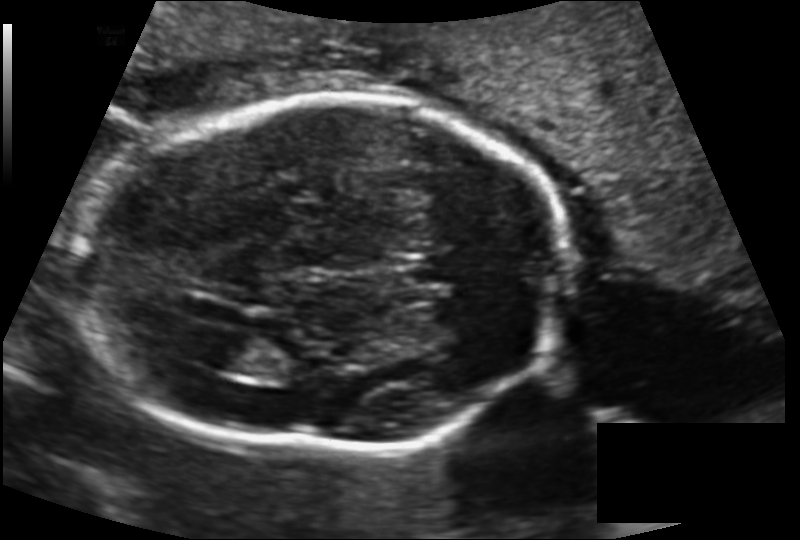
Estimate the fetal head circumference from this 2D ultrasound. Image width: 114.0 mm.

Head circumference: 194.6 mm.